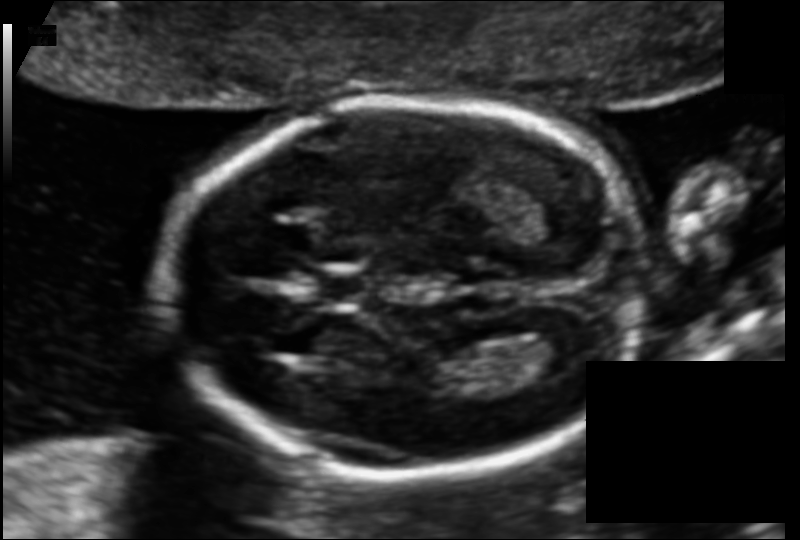
Fetal head ultrasound. Image width: 87.9 mm. Locate the cavum septum pellucidum.

CSP: [313,273,374,303]